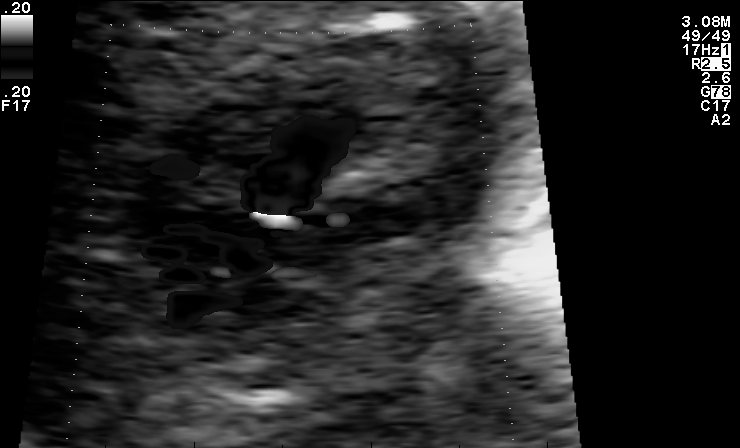
This is a 2D ultrasound frame. Does it show fetal abdomen, fetal brain, fetal femur, fetal thorax, maternal cervix, or other? If it's fetal brain and one of the three standard brain planes (trans-thalamic, trans-cerebellum, trans-ventricular), name which.

Other